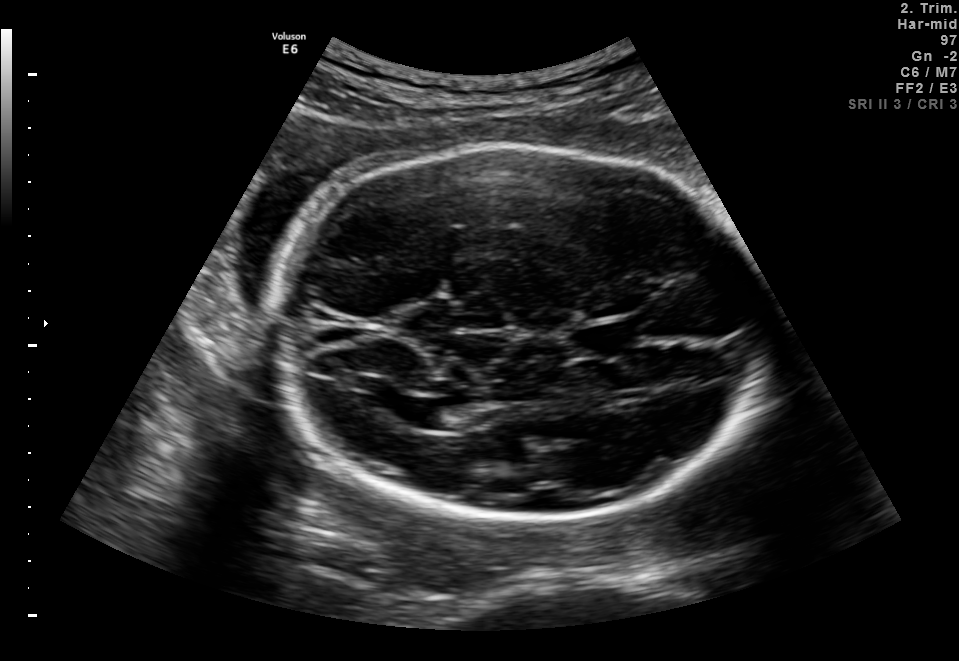
Fetal brain, trans-ventricular plane. Locate the fetal head.

Head: [268,142,773,529]